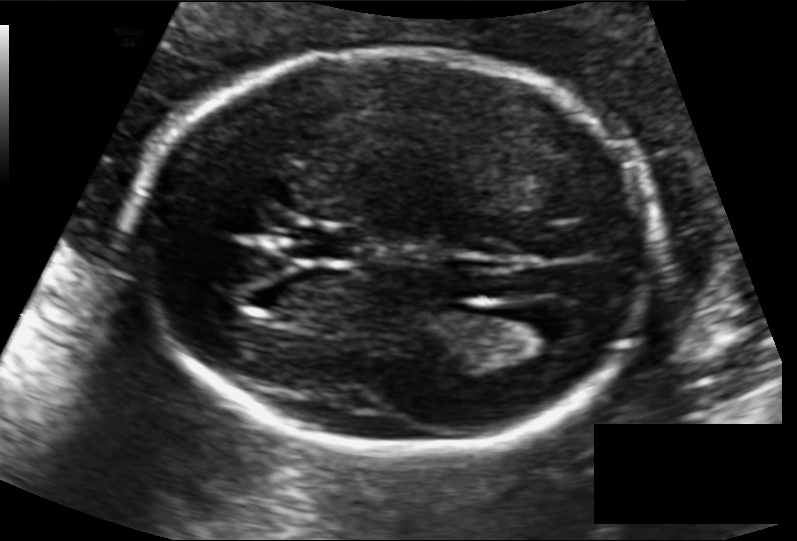
Fetal head ultrasound. Image width: 94.0 mm. Locate the fetal head and, if visible, the cavum septum pellucidum (CSP) and lateral ventricle (LV). Give bounding boxes as [x1,y1,x2,y2].

Head: [124,49,653,458]
CSP: [289,226,356,260]
Lateral ventricle: [489,294,584,367]